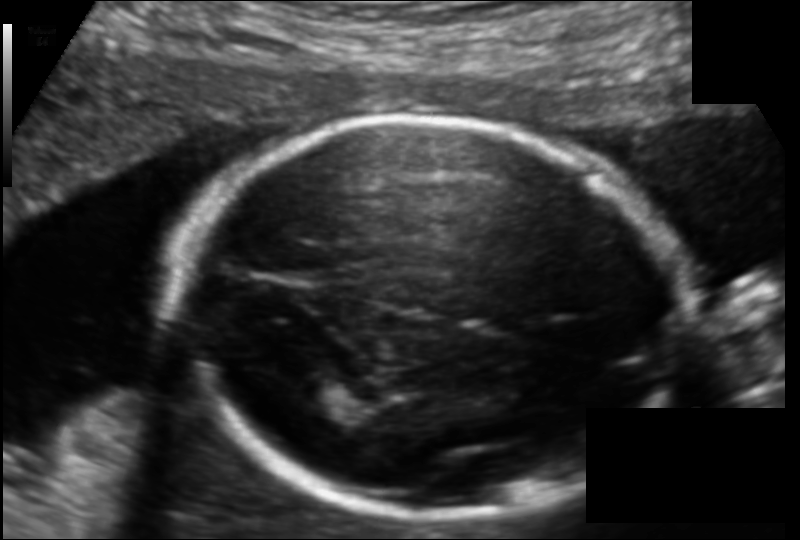
Fetal head ultrasound. Image width: 96.3 mm. Locate the fetal head and, if visible, the cavum septum pellucidum (CSP) and lateral ventricle (LV). Give bounding boxes as [x1,y1,x2,y2].

Head: [176,119,686,517]